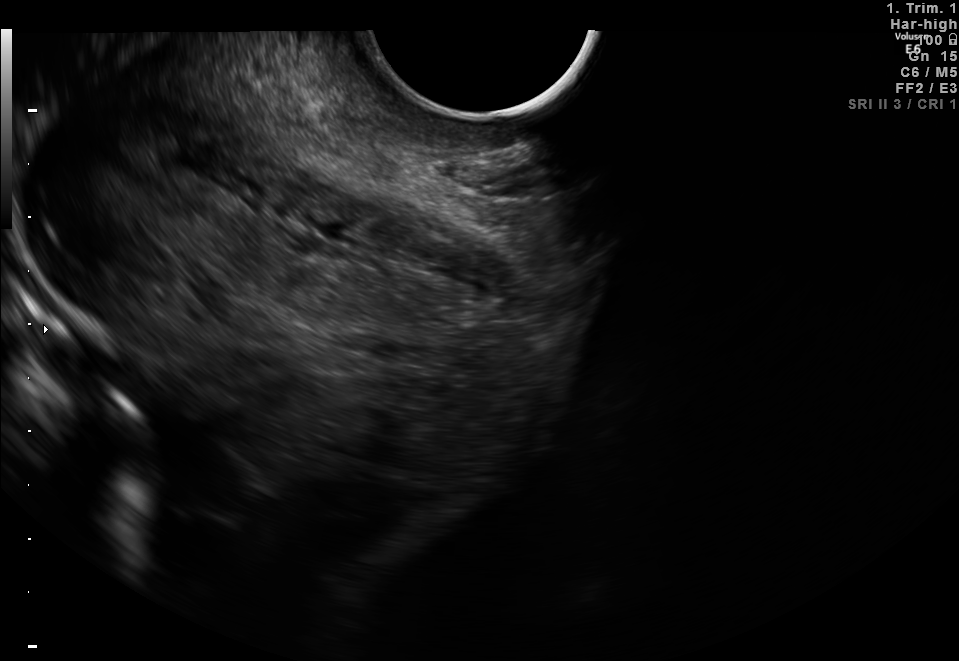
Identify the standard plane in this ultrasound image: fetal abdomen, fetal brain, fetal femur, fetal thorax, maternal cervix, or other. If it's fetal brain and one of the three standard brain planes (trans-thalamic, trans-cerebellum, trans-ventricular), name which.

Maternal cervix